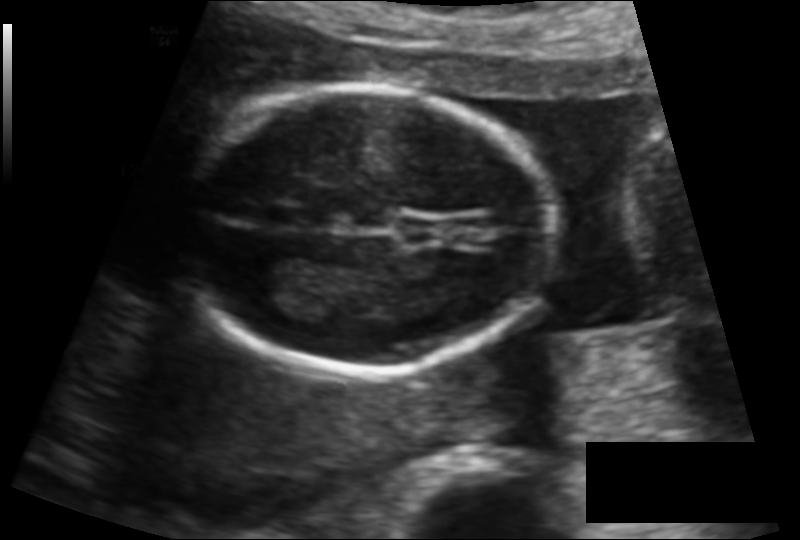
From this fetal ultrasound, estimate the head circumference (image width 93.2 mm).

Head circumference: 125.2 mm.